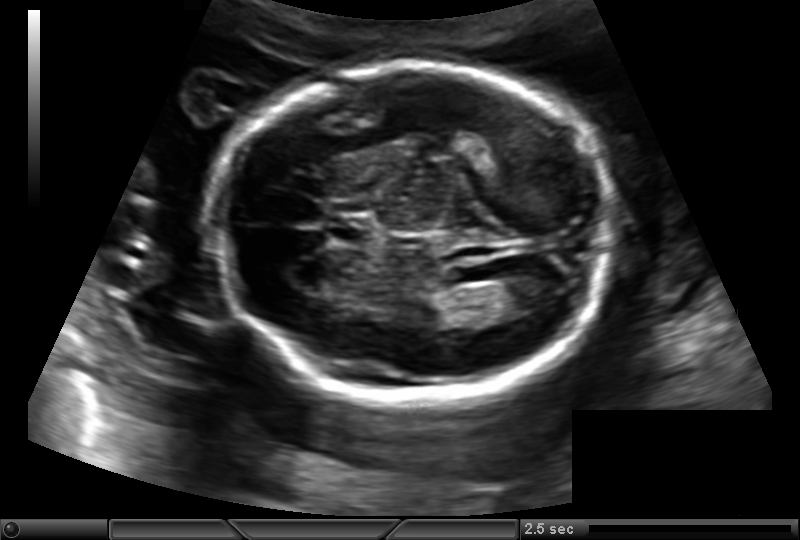
In this fetal head ultrasound, give the bounding box of the cavum septum pellucidum. Image width: 116.2 mm.

[327,216,376,246]